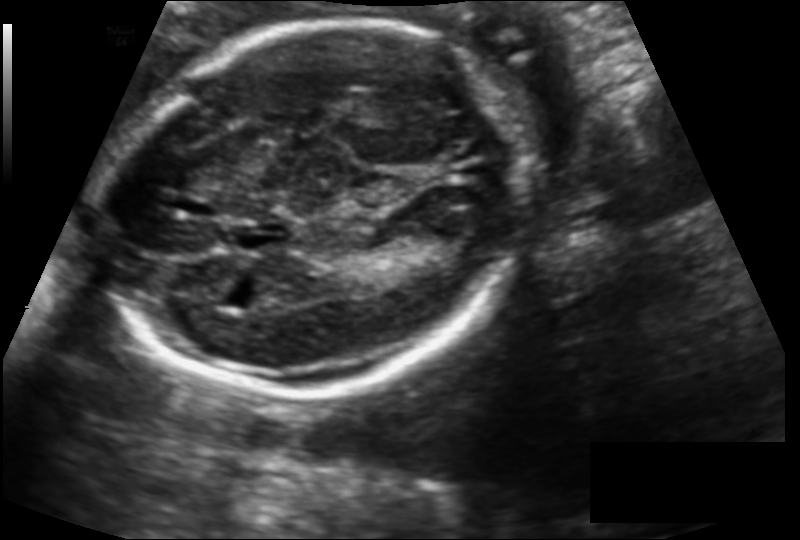
From this fetal ultrasound, estimate the head circumference (image width 106.3 mm).

Head circumference: 175.1 mm.